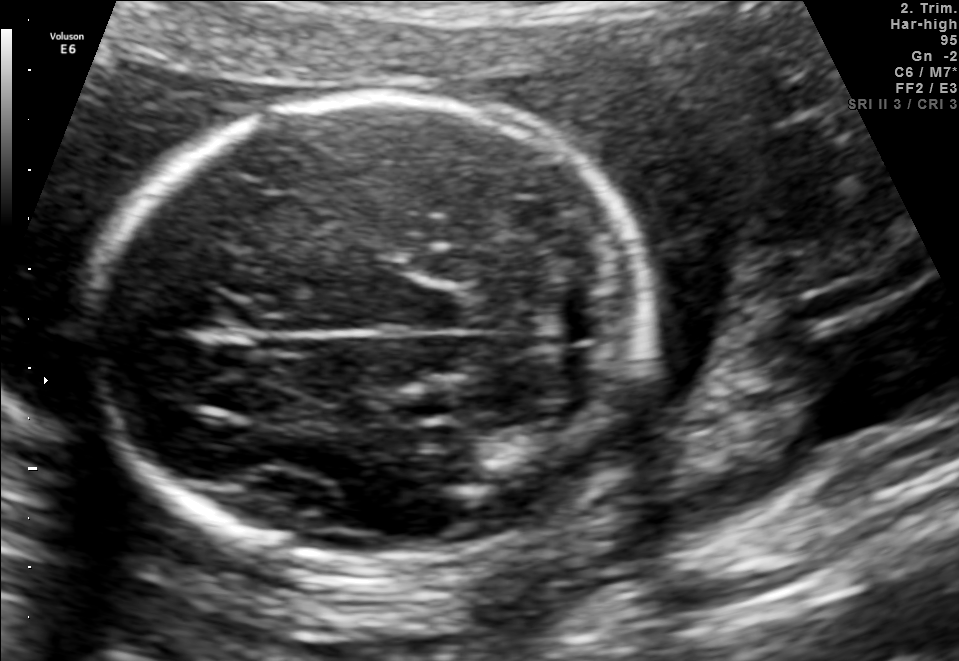
In this fetal brain, trans-cerebellum plane, give the bounding box of the fetal head.

[98,89,647,566]